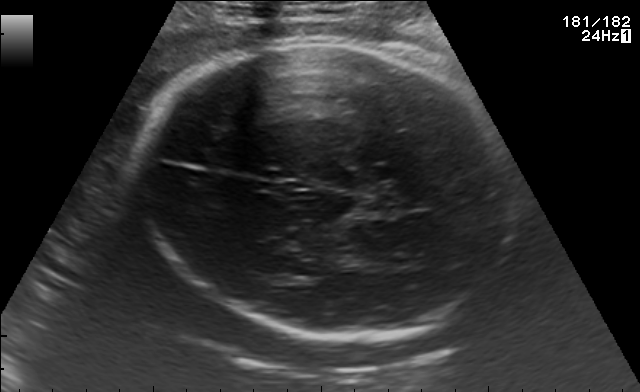
Identify the standard plane in this ultrasound image: fetal abdomen, fetal brain, fetal femur, fetal thorax, maternal cervix, or other. If it's fetal brain and one of the three standard brain planes (trans-thalamic, trans-cerebellum, trans-ventricular), name which.

Fetal brain (trans-thalamic plane)